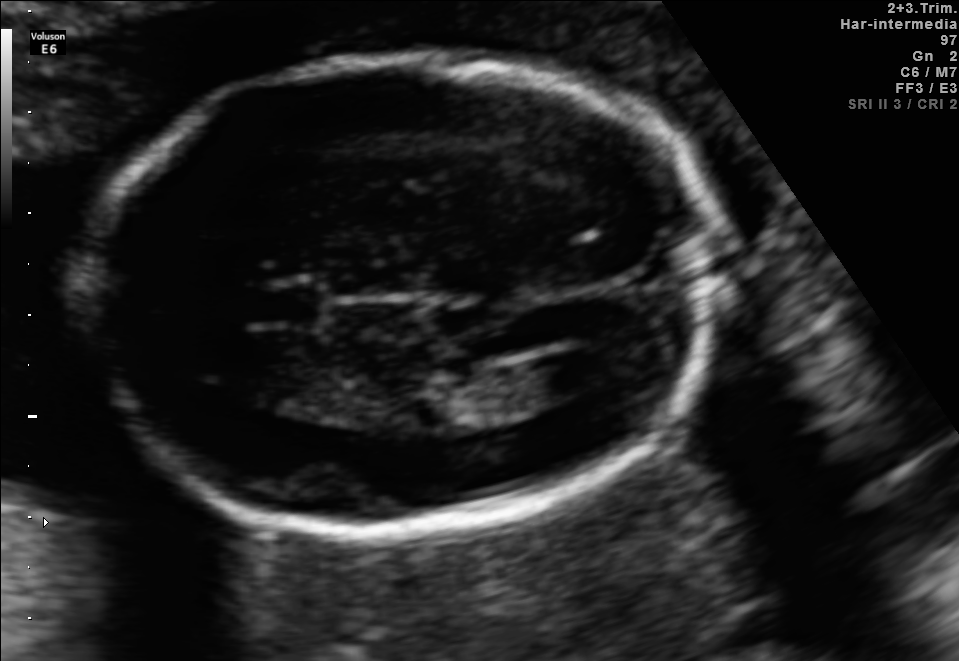
Fetal brain, trans-ventricular plane. Locate the lateral ventricle.

Lateral ventricle: [534,341,619,402]